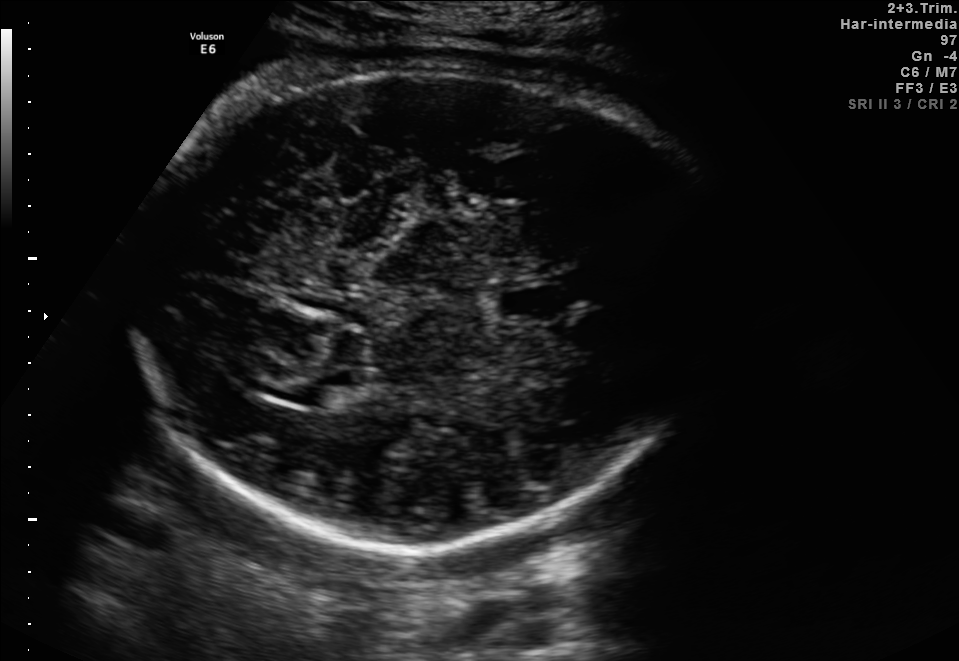
Fetal brain, trans-thalamic plane. Give [x1,y1,x2,y2] bounding boxes for each visible structure among: fetal head, CSP, LV.

Head: [129,63,720,546]
CSP: [497,280,561,319]
Lateral ventricle: [257,360,353,415]